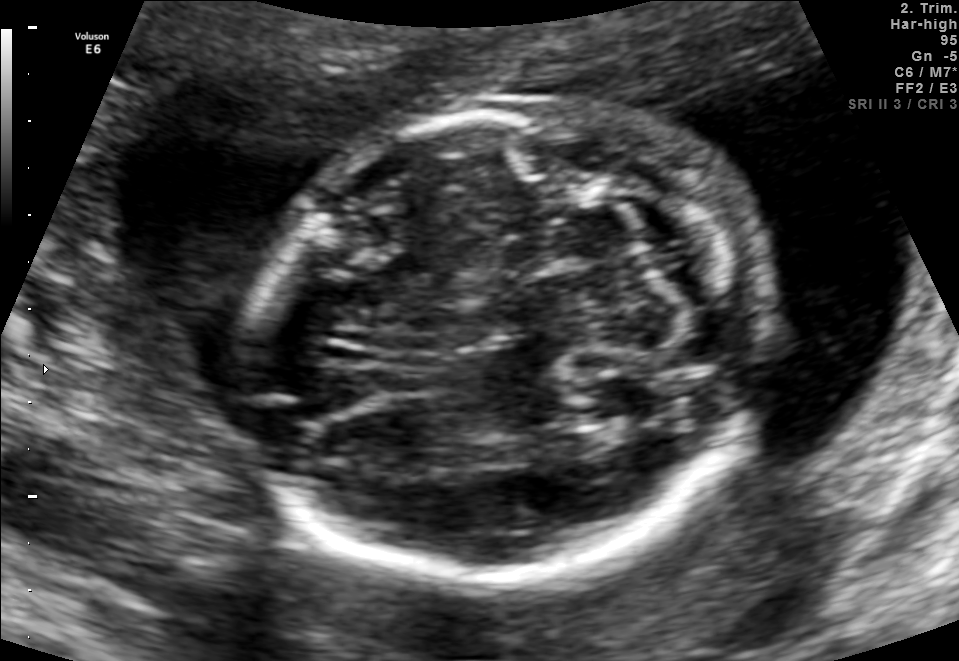
In this fetal brain, trans-cerebellum plane, give the bounding box of the fetal head.

[262,96,765,587]